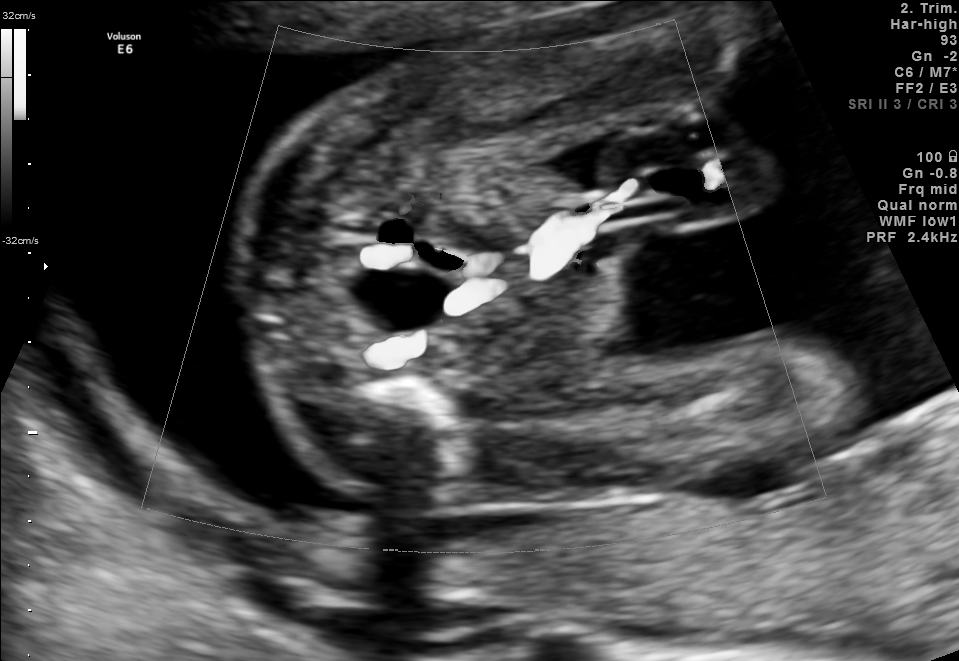
Classify this ultrasound image as one of these — fetal abdomen, fetal brain, fetal femur, fetal thorax, maternal cervix, or other. If it's fetal brain and one of the three standard brain planes (trans-thalamic, trans-cerebellum, trans-ventricular), name which.

Other